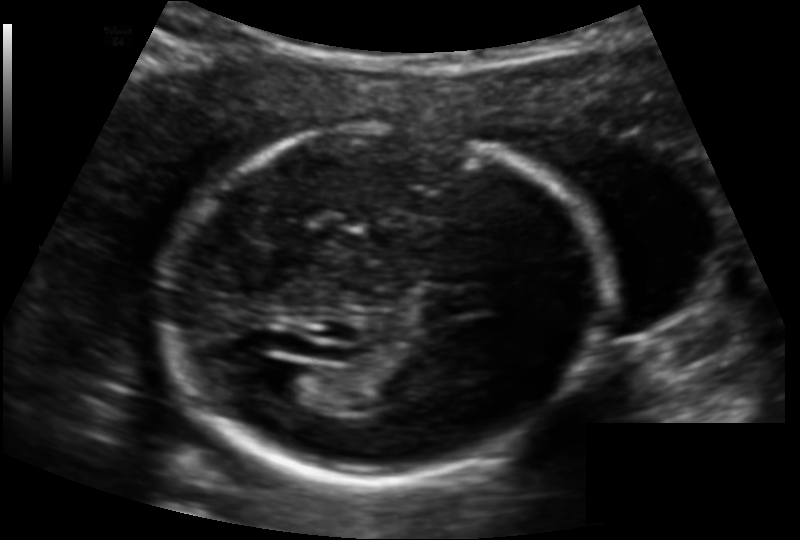
In this fetal head ultrasound, give the bounding box of the lateral ventricle. Image width: 105.9 mm.

[266,358,330,411]